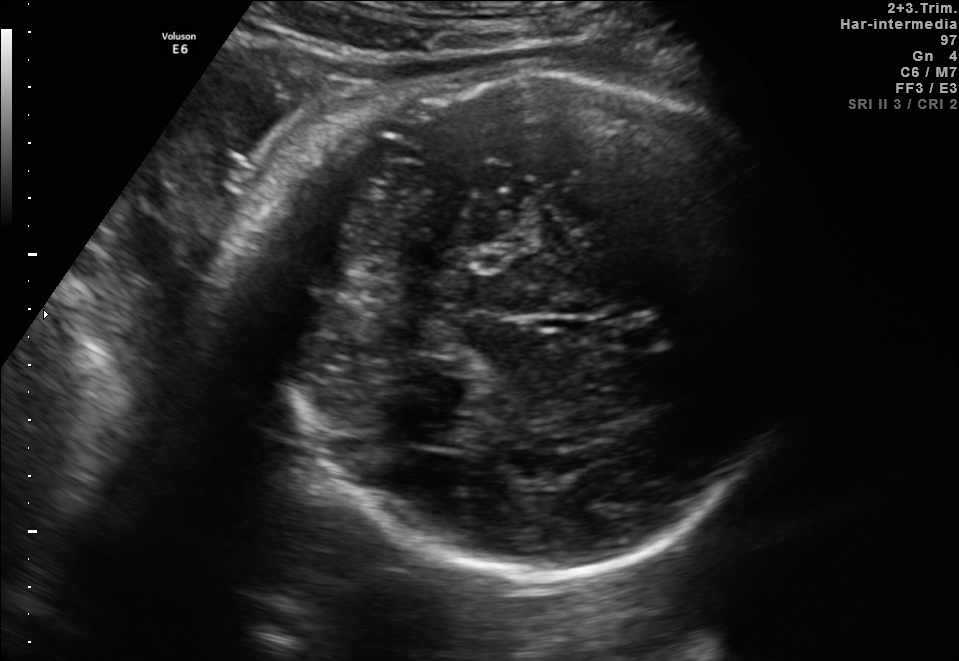
In this fetal brain, trans-cerebellum plane, give bounding boxes for the head outline, cavum septum pellucidum (CSP), and lateral ventricle (LV), where visible.

Head: [270,64,789,579]
CSP: [602,313,667,356]